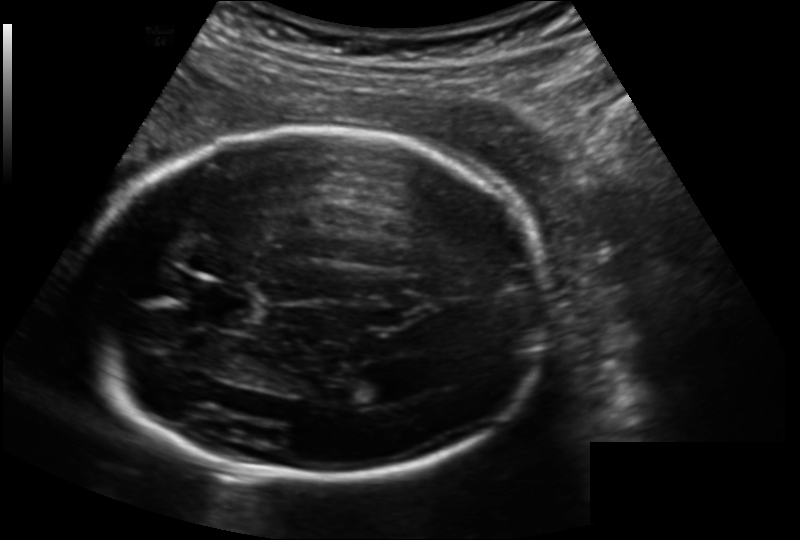
Estimate the fetal head circumference from this 2D ultrasound.

Head circumference: 219.1 mm (image width 130.8 mm).